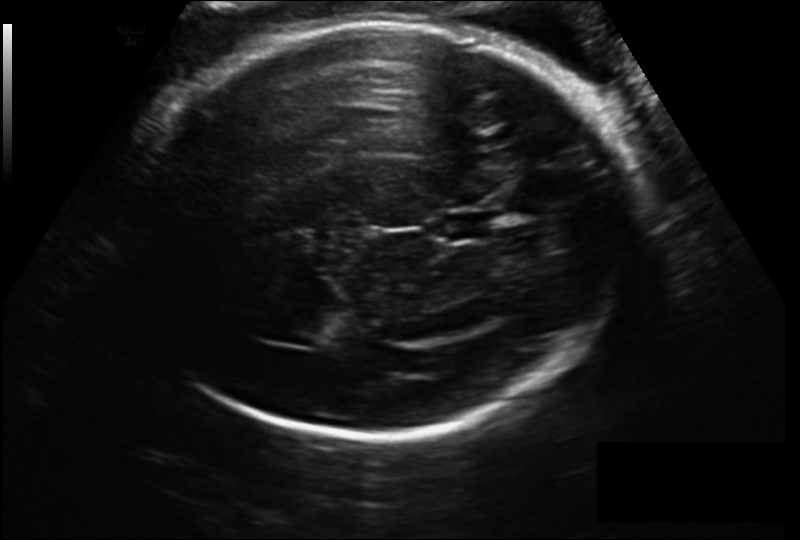
Estimate the fetal head circumference from this 2D ultrasound.

Head circumference: 306.1 mm (image width 164.9 mm).